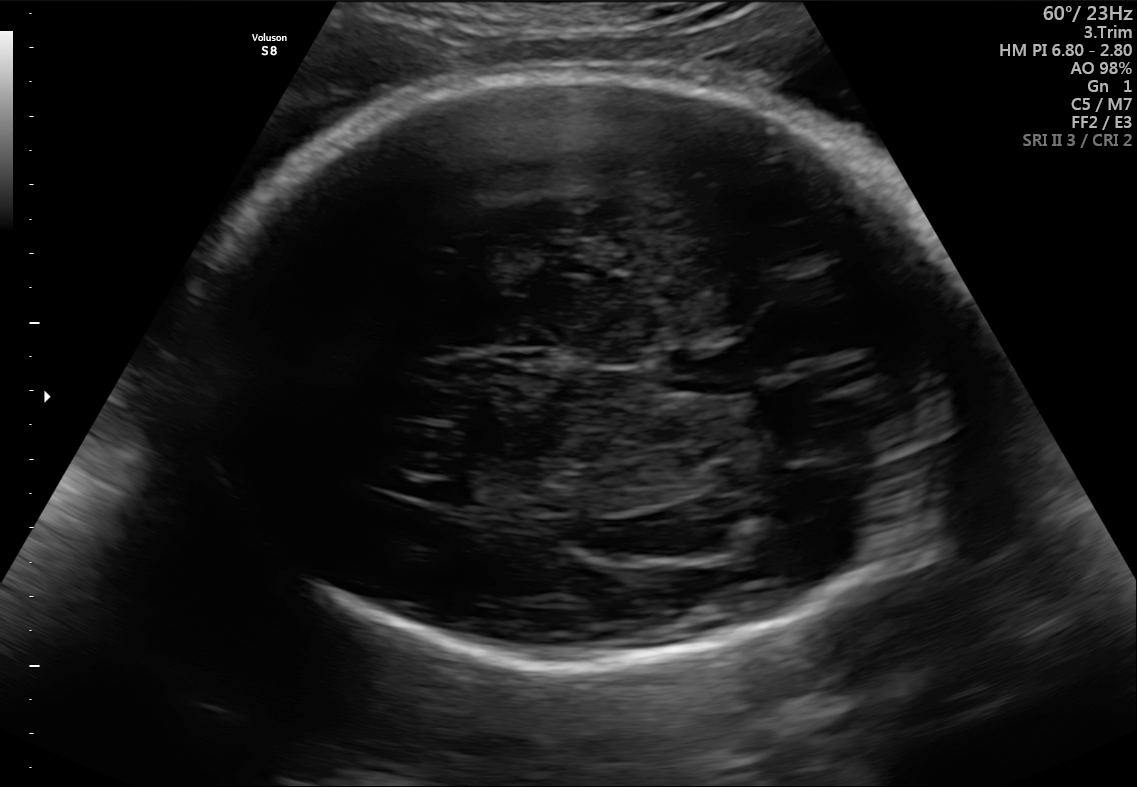
Fetal brain, trans-thalamic plane. Where is the fetal head?

Head bounding box: [180,73,964,669]